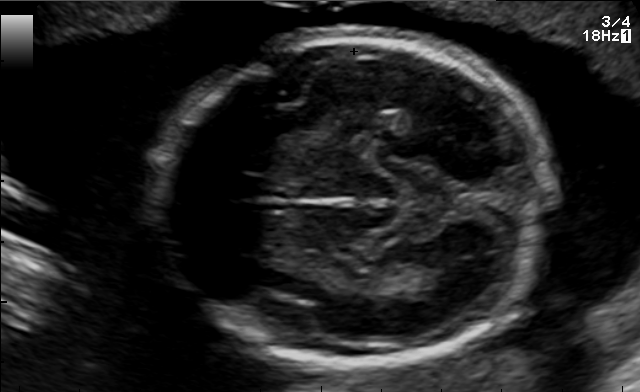
Fetal brain, trans-thalamic plane. Where is the fetal head?

Head bounding box: [155,37,545,365]